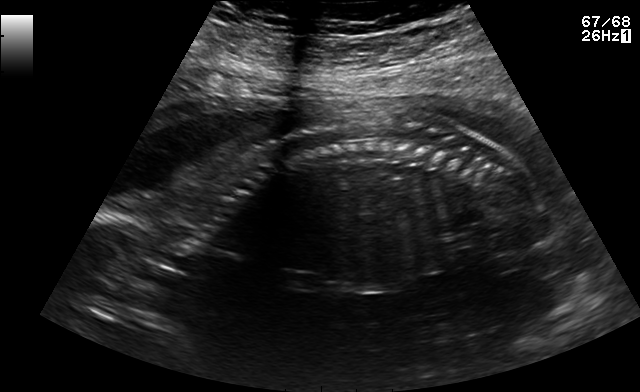
Classify this ultrasound image as one of these — fetal abdomen, fetal brain, fetal femur, fetal thorax, maternal cervix, or other. If it's fetal brain and one of the three standard brain planes (trans-thalamic, trans-cerebellum, trans-ventricular), name which.

Other